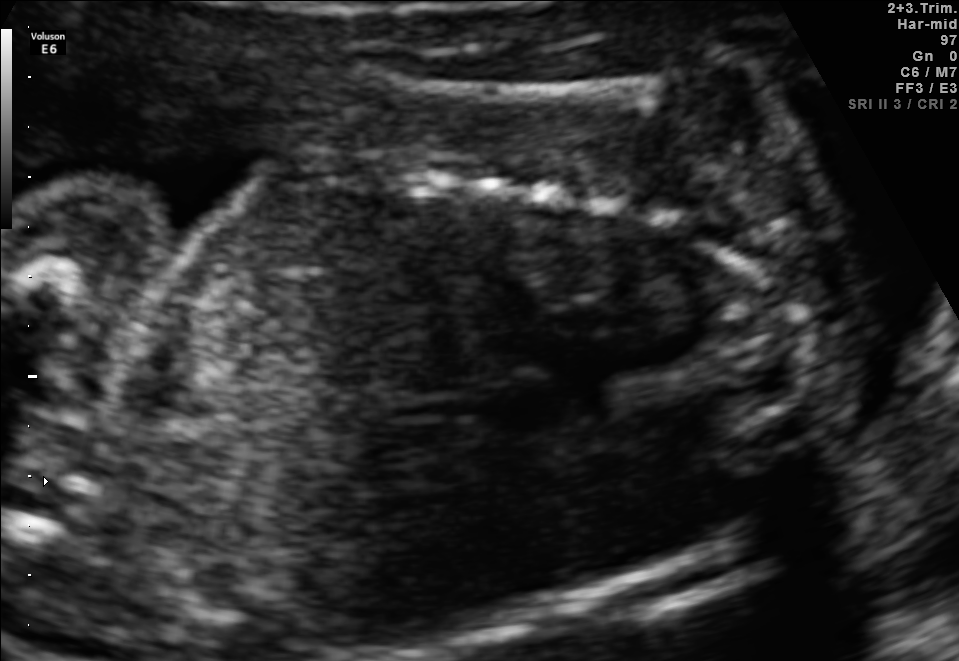
Which standard ultrasound plane is shown: fetal abdomen, fetal brain, fetal femur, fetal thorax, maternal cervix, or other? If it's fetal brain and one of the three standard brain planes (trans-thalamic, trans-cerebellum, trans-ventricular), name which.

Other